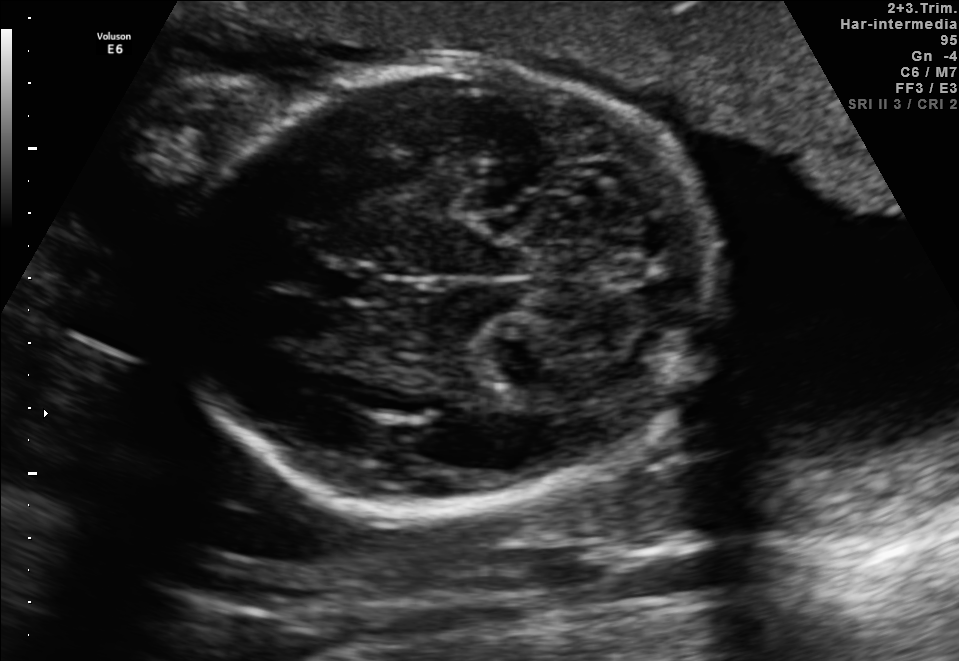
In this fetal brain, trans-cerebellum plane, give the bounding box of the cavum septum pellucidum.

[319,262,382,305]